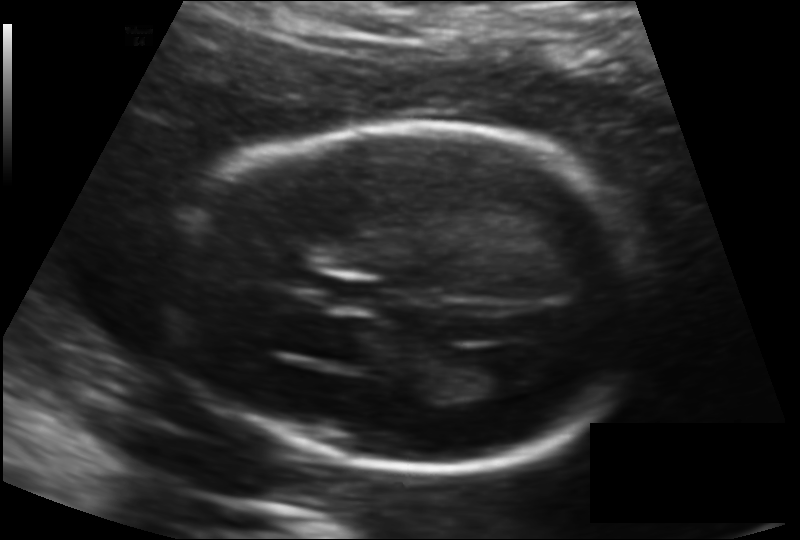
Fetal head ultrasound. Image width: 108.1 mm. Where is the lateral ventricle?

Lateral ventricle bounding box: [470,359,521,397]